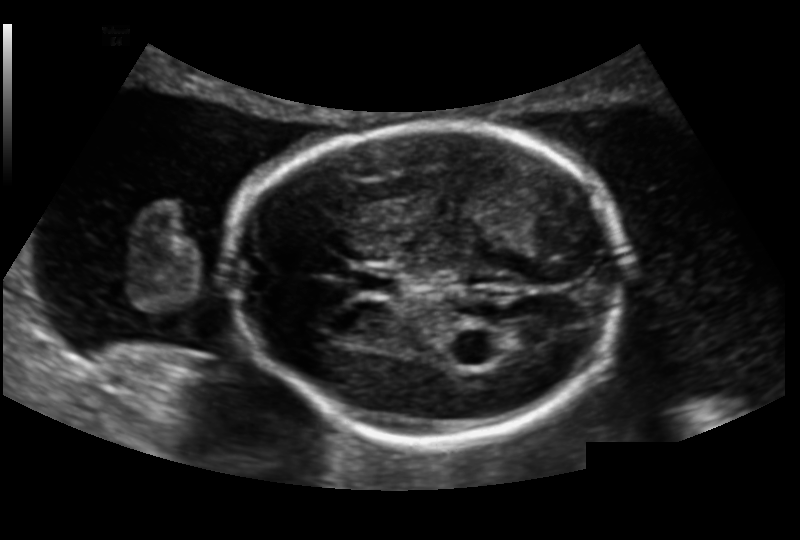
Estimate the fetal head circumference from this 2D ultrasound.

Head circumference: 172.0 mm (image width 121.1 mm).